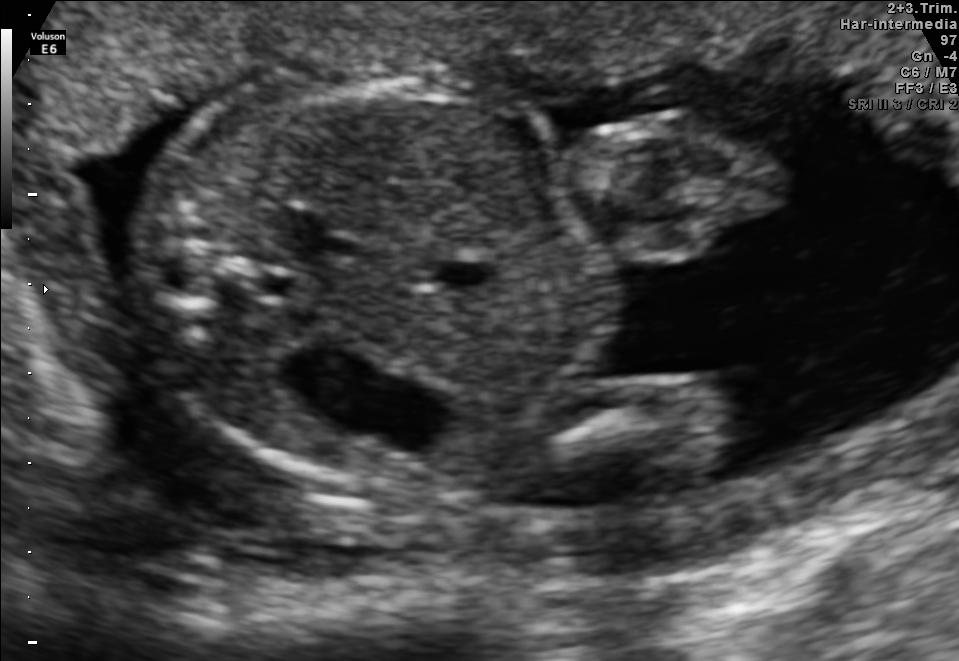
Classify this ultrasound image as one of these — fetal abdomen, fetal brain, fetal femur, fetal thorax, maternal cervix, or other. If it's fetal brain and one of the three standard brain planes (trans-thalamic, trans-cerebellum, trans-ventricular), name which.

Fetal abdomen